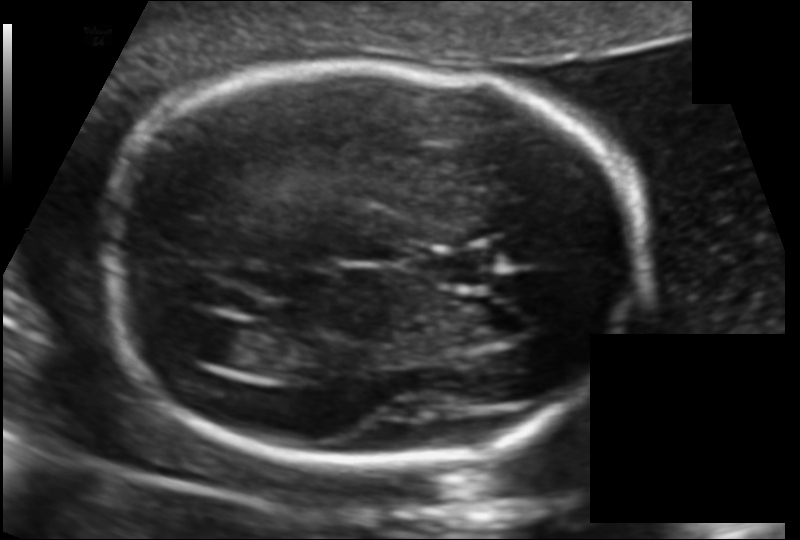
What is the fetal head circumference? Image width is 93.9 mm.

180.9 mm